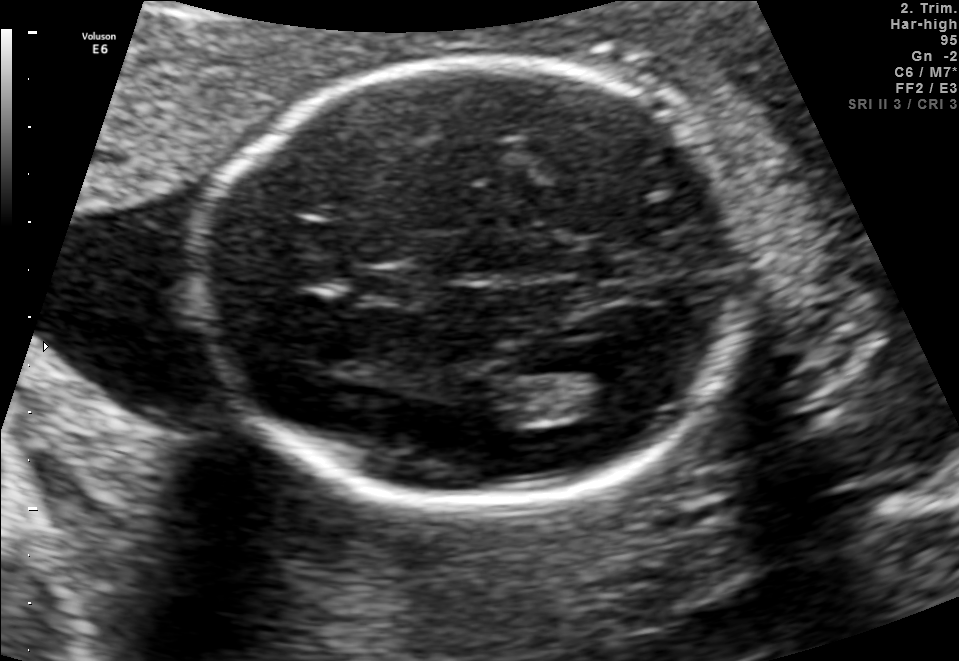
Fetal brain, trans-thalamic plane. Locate the fetal head.

Head: [201,59,746,502]